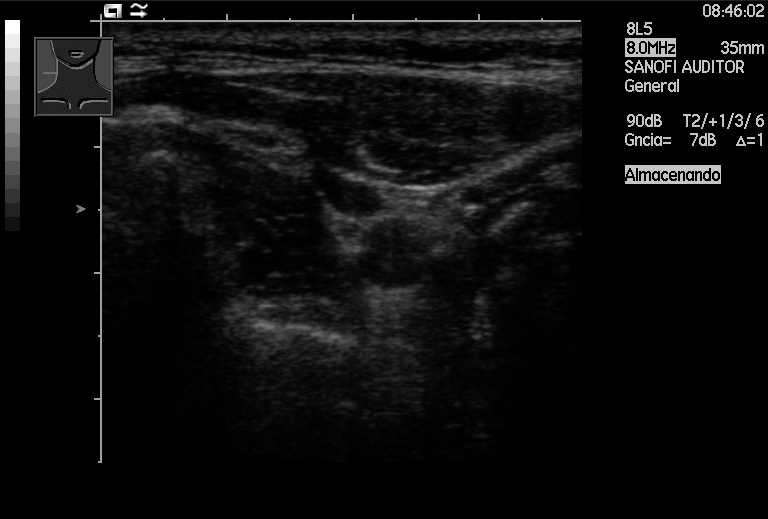
Which standard ultrasound plane is shown: fetal abdomen, fetal brain, fetal femur, fetal thorax, maternal cervix, or other? If it's fetal brain and one of the three standard brain planes (trans-thalamic, trans-cerebellum, trans-ventricular), name which.

Other